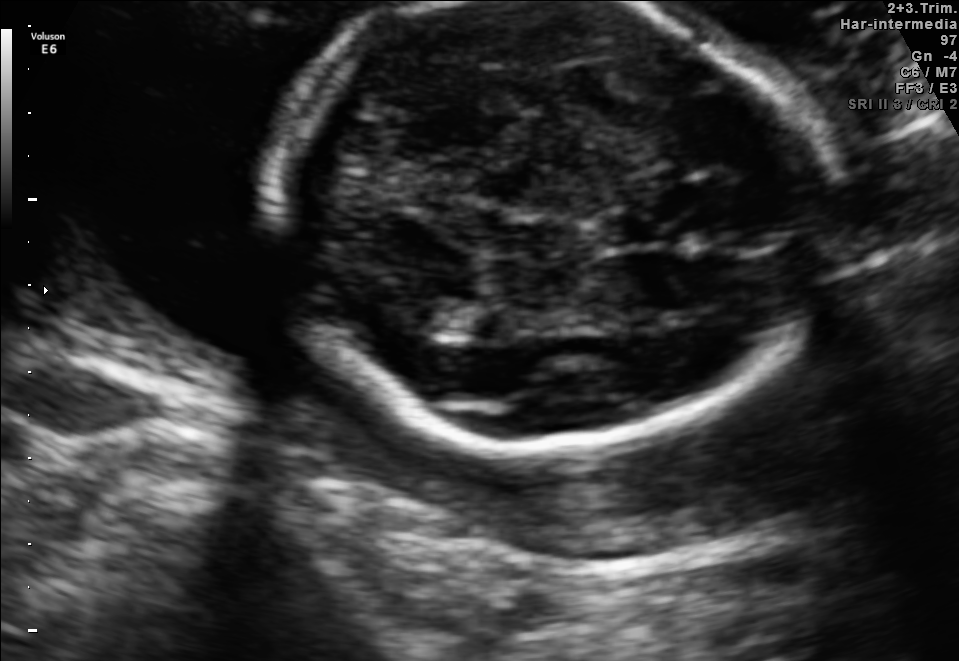
Fetal brain, trans-thalamic plane. Locate the lateral ventricle.

Lateral ventricle: [431,307,503,339]